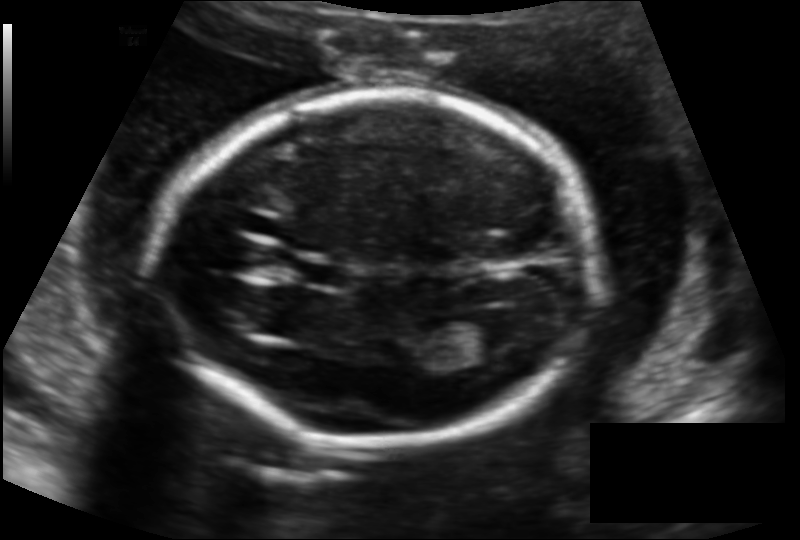
Fetal head ultrasound. Image width: 108.6 mm. Where is the cavum septum pellucidum?

CSP bounding box: [300,258,352,291]